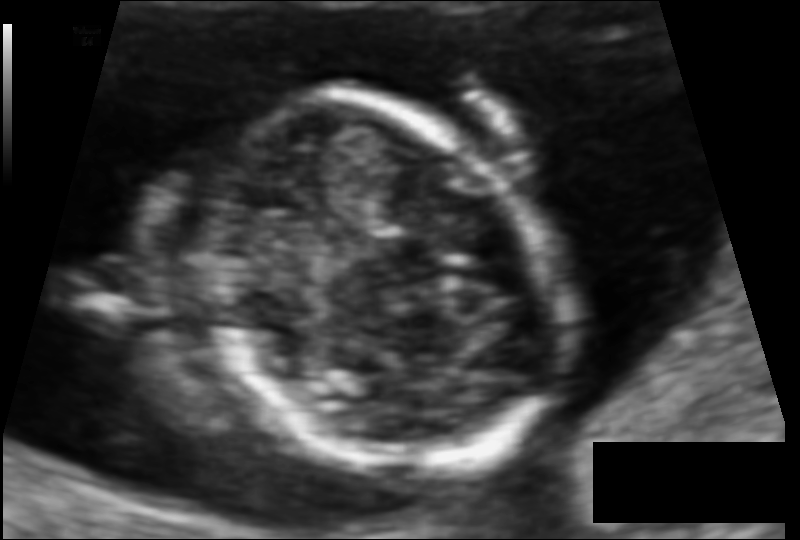
What is the fetal head circumference? Image width is 68.0 mm.

98.9 mm